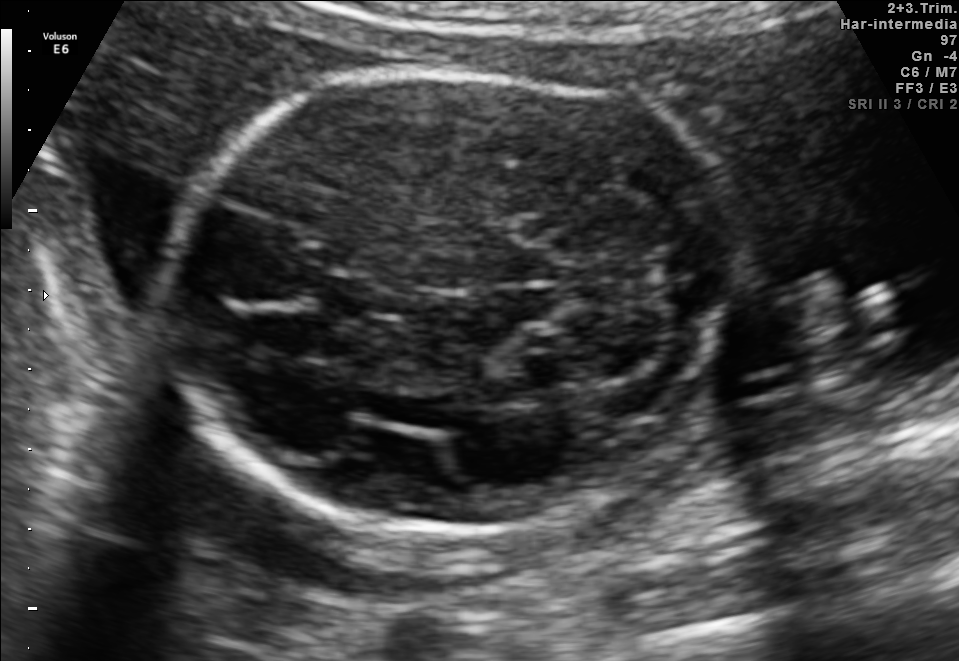
Fetal brain, trans-cerebellum plane. Locate the fetal head and, if visible, the cavum septum pellucidum (CSP) and lateral ventricle (LV). Give bounding boxes as [x1,y1,x2,y2].

Head: [164,62,741,529]
CSP: [321,271,390,317]